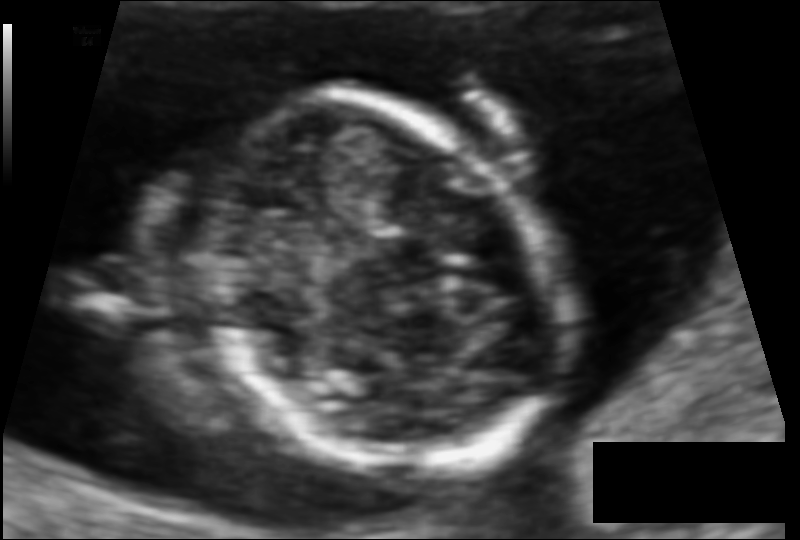
Fetal head ultrasound. Image width: 68.0 mm. Locate the fetal head.

Head: [193,99,567,471]